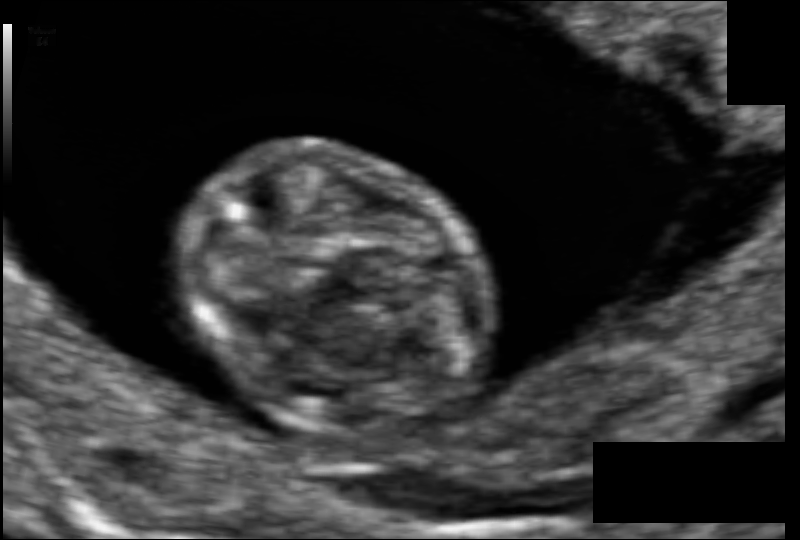
Fetal head ultrasound. Image width: 49.0 mm. Where is the fetal head?

Head bounding box: [180,139,490,439]